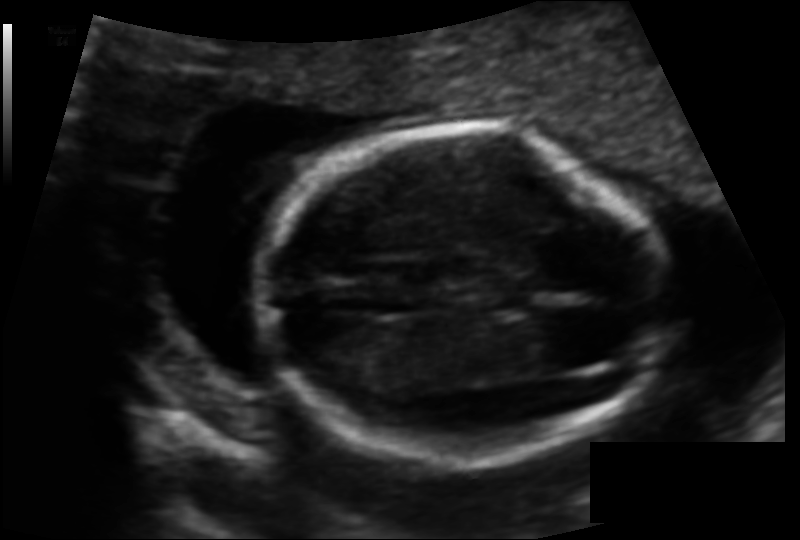
Fetal head ultrasound. Image width: 81.7 mm. Locate the fetal head and, if visible, the cavum septum pellucidum (CSP) and lateral ventricle (LV). Give bounding boxes as [x1,y1,x2,y2].

Head: [263,127,666,463]
CSP: [486,283,530,312]